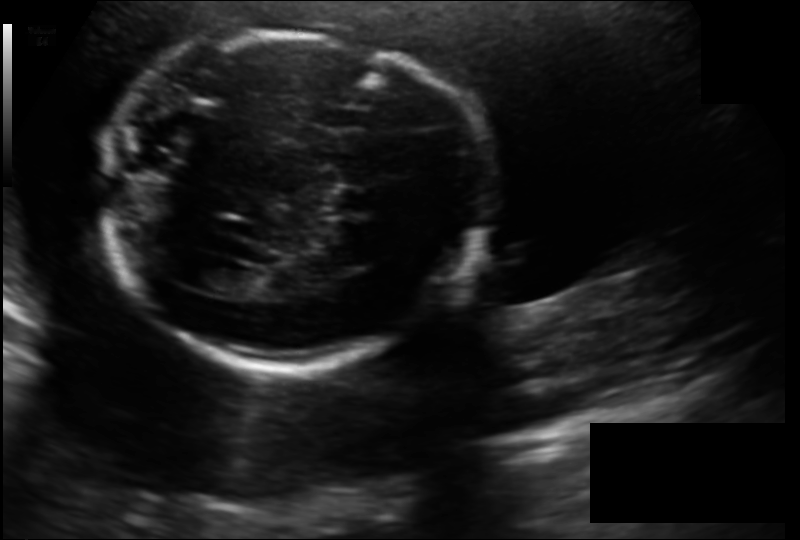
In this fetal head ultrasound, give the bounding box of the cavum septum pellucidum. Image width: 126.7 mm.

[327,187,374,216]